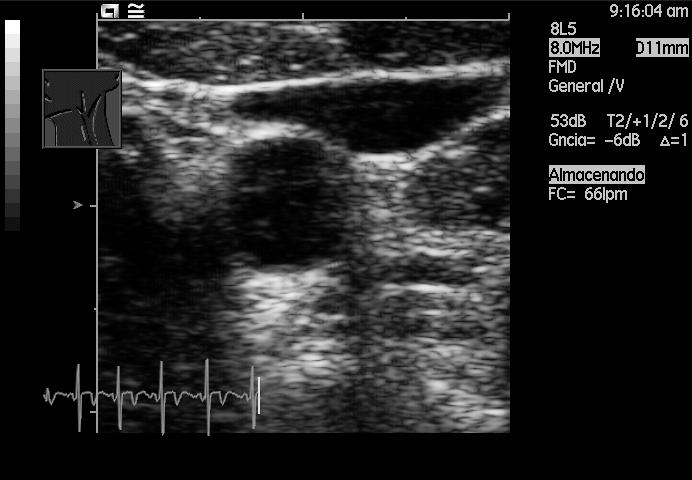
This is a 2D ultrasound frame. Does it show fetal abdomen, fetal brain, fetal femur, fetal thorax, maternal cervix, or other? If it's fetal brain and one of the three standard brain planes (trans-thalamic, trans-cerebellum, trans-ventricular), name which.

Other